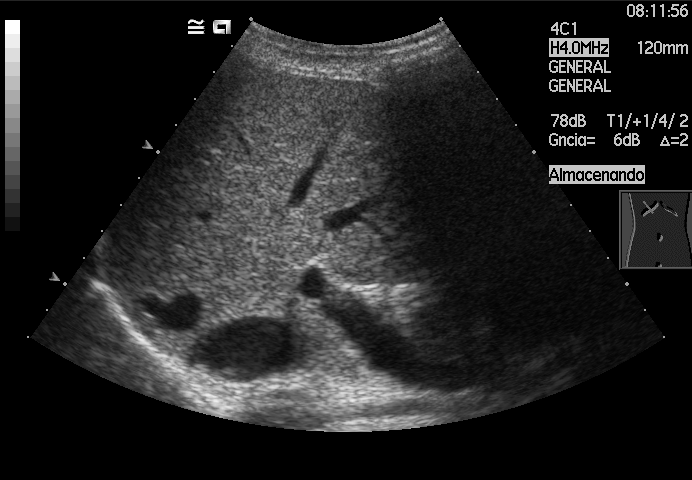
Identify the standard plane in this ultrasound image: fetal abdomen, fetal brain, fetal femur, fetal thorax, maternal cervix, or other. If it's fetal brain and one of the three standard brain planes (trans-thalamic, trans-cerebellum, trans-ventricular), name which.

Other